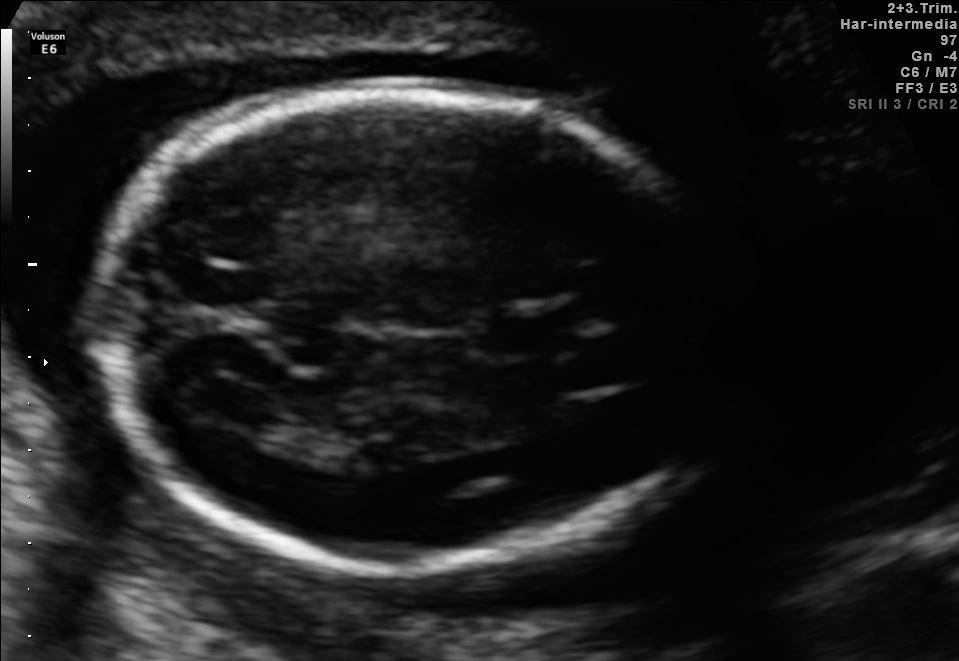
In this fetal brain, trans-ventricular plane, give the bounding box of the lateral ventricle.

[193,372,274,436]